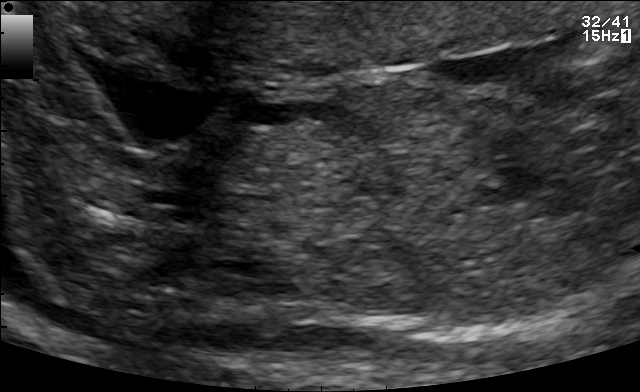
Classify this ultrasound image as one of these — fetal abdomen, fetal brain, fetal femur, fetal thorax, maternal cervix, or other. If it's fetal brain and one of the three standard brain planes (trans-thalamic, trans-cerebellum, trans-ventricular), name which.

Other